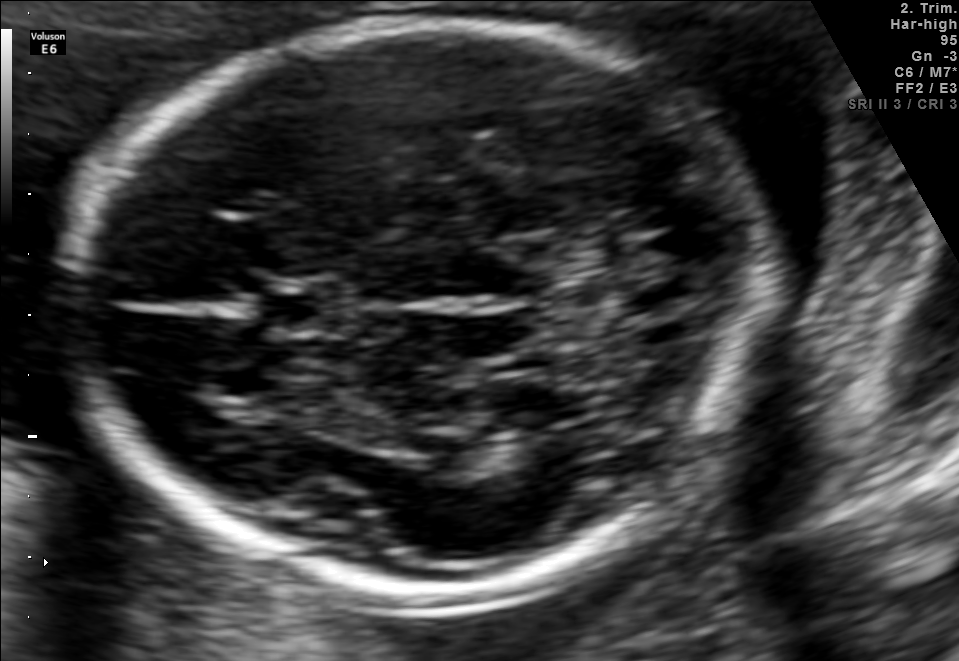
Fetal brain, trans-thalamic plane. Locate the cavum septum pellucidum.

CSP: [266,282,346,329]